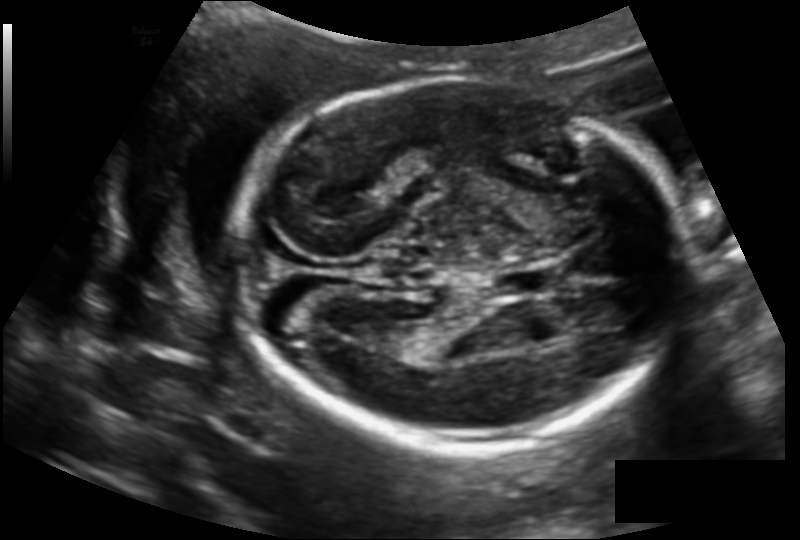
Fetal head ultrasound. Image width: 116.1 mm. Locate the fetal head and, if visible, the cavum septum pellucidum (CSP) and lateral ventricle (LV). Give bounding boxes as [x1,y1,x2,y2].

Head: [236,78,682,448]
CSP: [488,263,559,302]